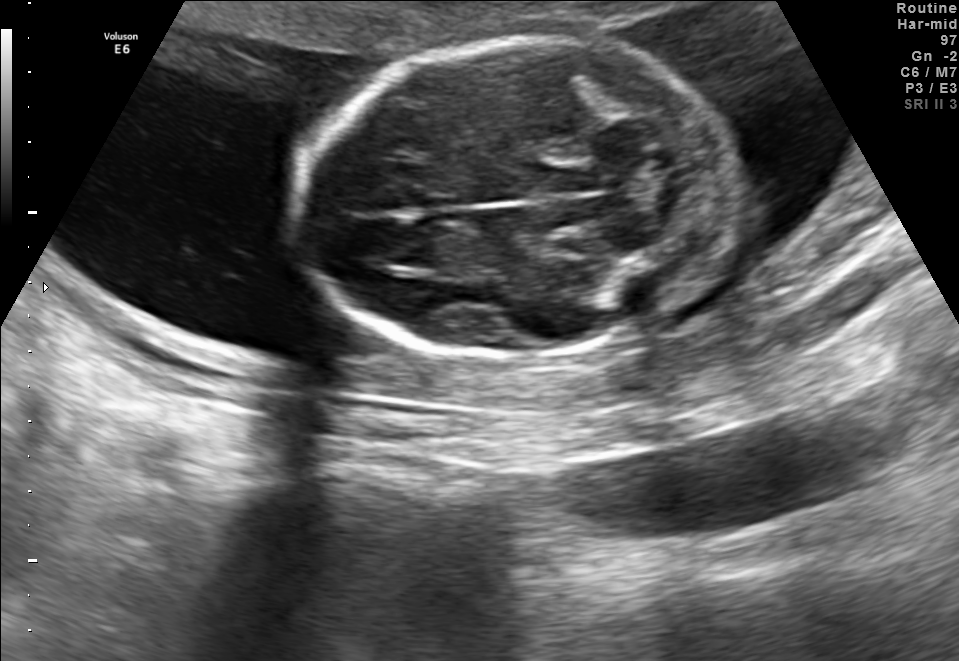
Fetal brain, trans-thalamic plane. Locate the fetal head and, if visible, the cavum septum pellucidum (CSP) and lateral ventricle (LV). Give bounding boxes as [x1,y1,x2,y2].

Head: [291,36,738,363]